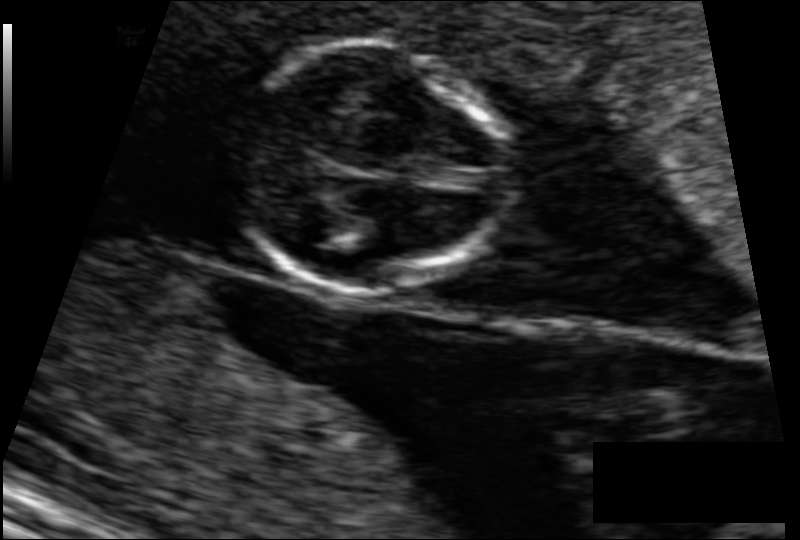
From this fetal ultrasound, estimate the head circumference (image width 66.3 mm).

Head circumference: 70.1 mm.